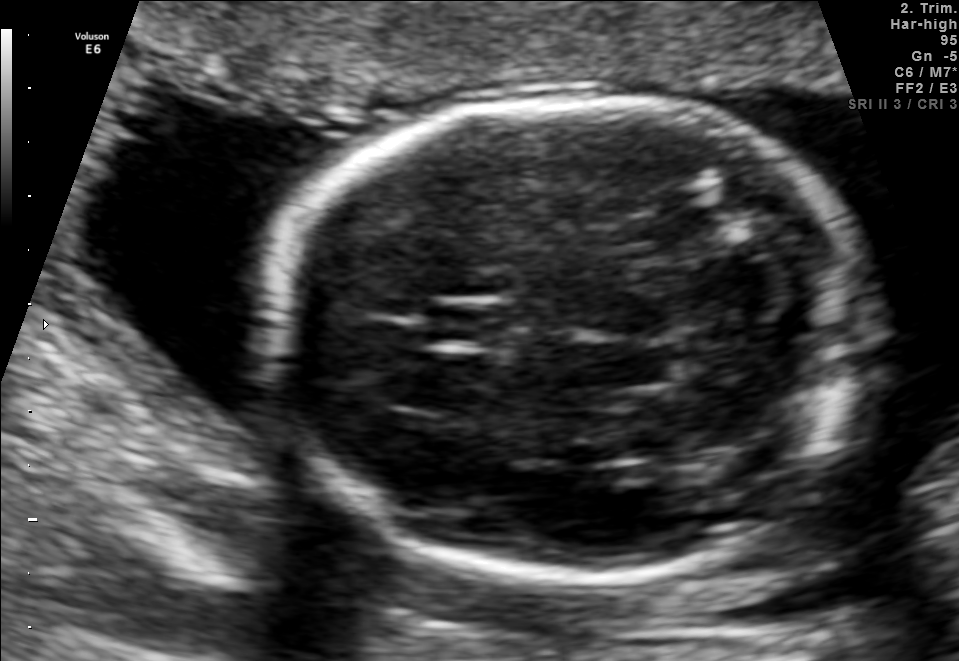
Fetal brain, trans-cerebellum plane. Locate the fetal head and, if visible, the cavum septum pellucidum (CSP) and lateral ventricle (LV). Give bounding boxes as [x1,y1,x2,y2].

Head: [268,101,867,576]